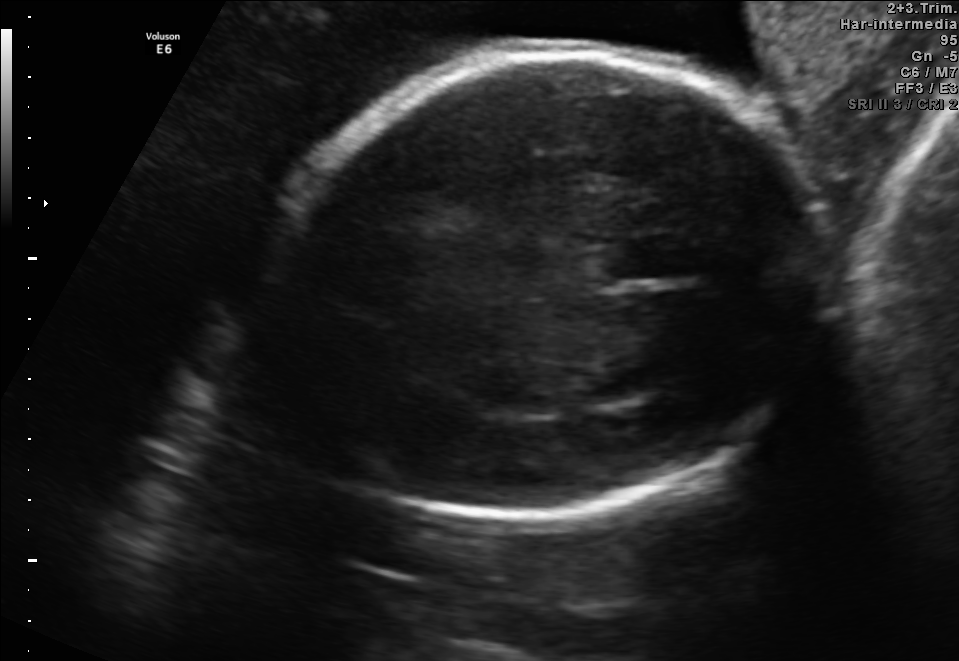
Which standard ultrasound plane is shown: fetal abdomen, fetal brain, fetal femur, fetal thorax, maternal cervix, or other? If it's fetal brain and one of the three standard brain planes (trans-thalamic, trans-cerebellum, trans-ventricular), name which.

Fetal brain